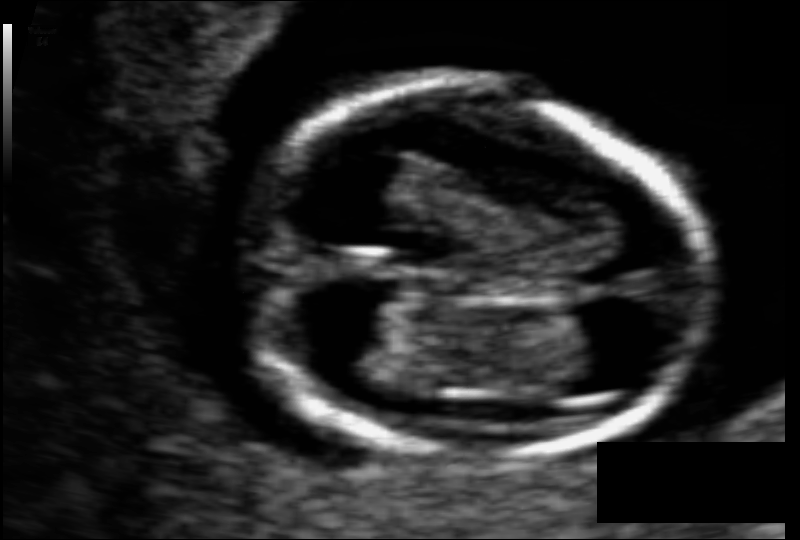
What is the fetal head circumference? Image width is 50.4 mm.

84.4 mm